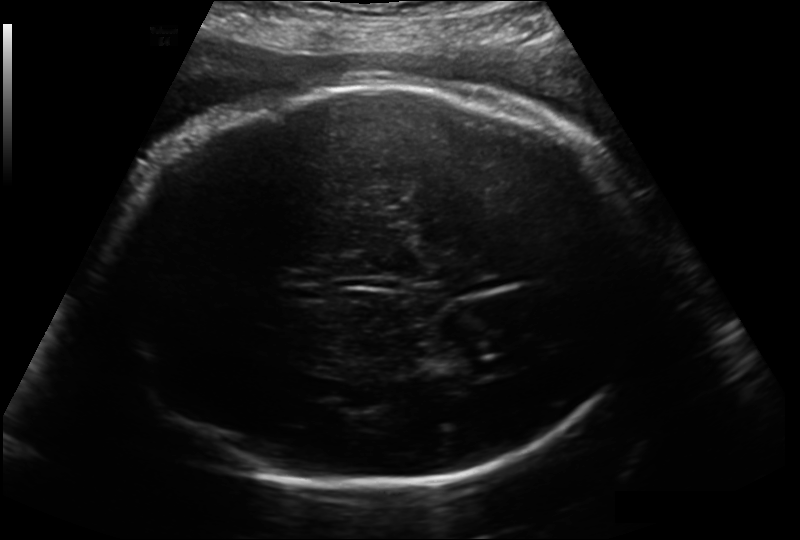
Fetal head ultrasound. Image width: 171.3 mm. Locate the fetal head.

Head: [101,83,647,489]